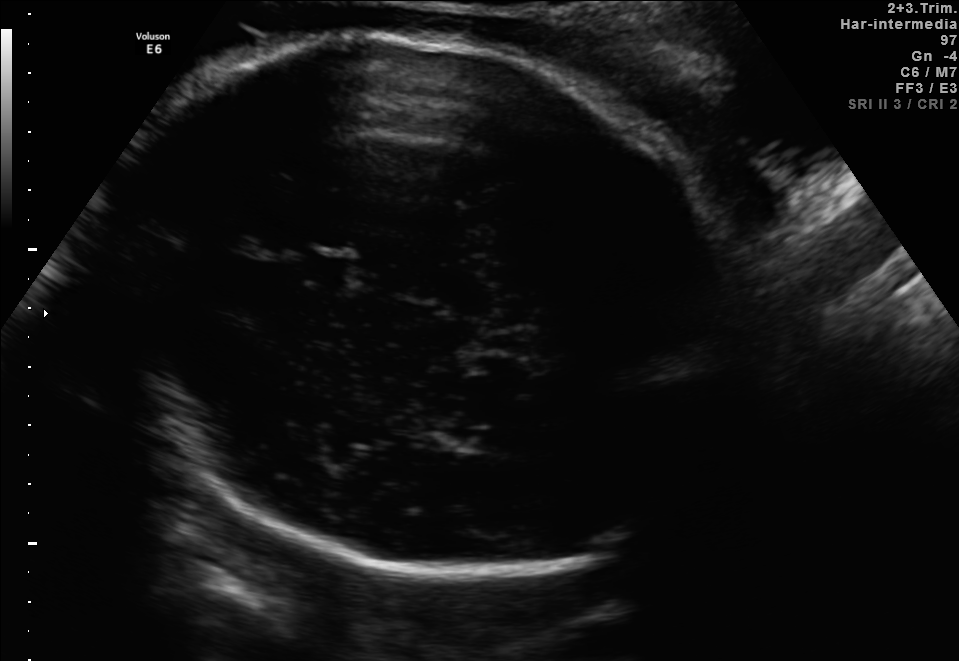
Fetal brain, trans-thalamic plane. Where is the fetal head?

Head bounding box: [98,27,751,578]